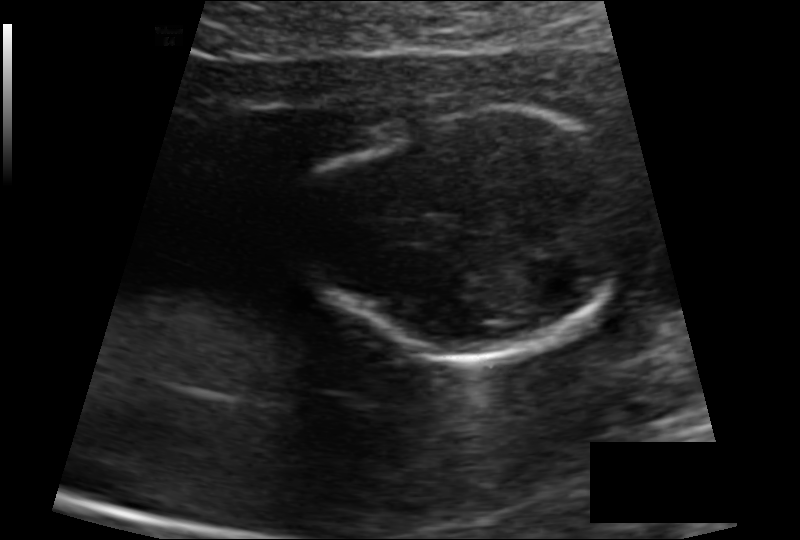
Fetal head ultrasound. Image width: 87.9 mm. Where is the fetal head?

Head bounding box: [304,108,633,357]